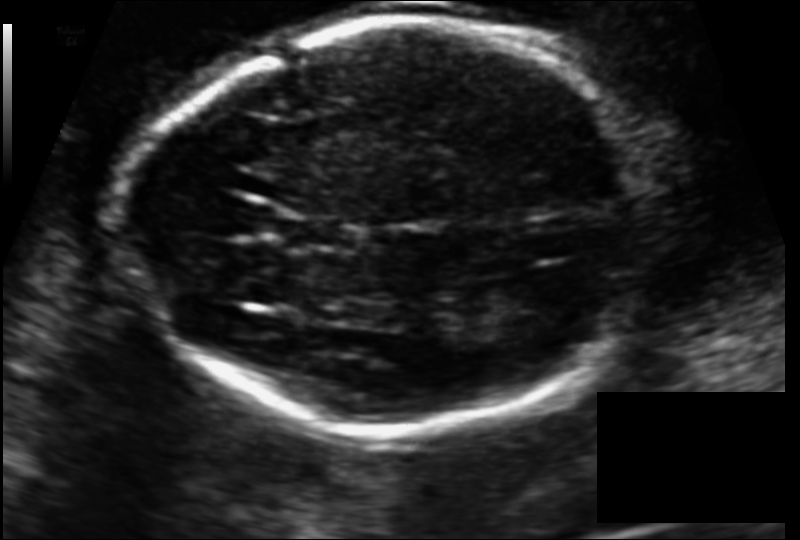
Estimate the fetal head circumference from this 2D ultrasound.

Head circumference: 189.1 mm (image width 98.9 mm).